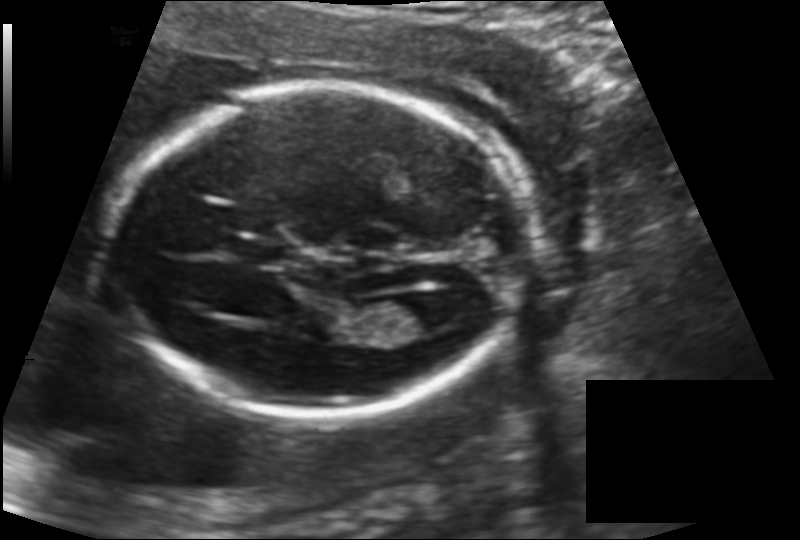
Fetal head ultrasound. Image width: 113.5 mm. Locate the lateral ventricle.

Lateral ventricle: [382,288,454,337]